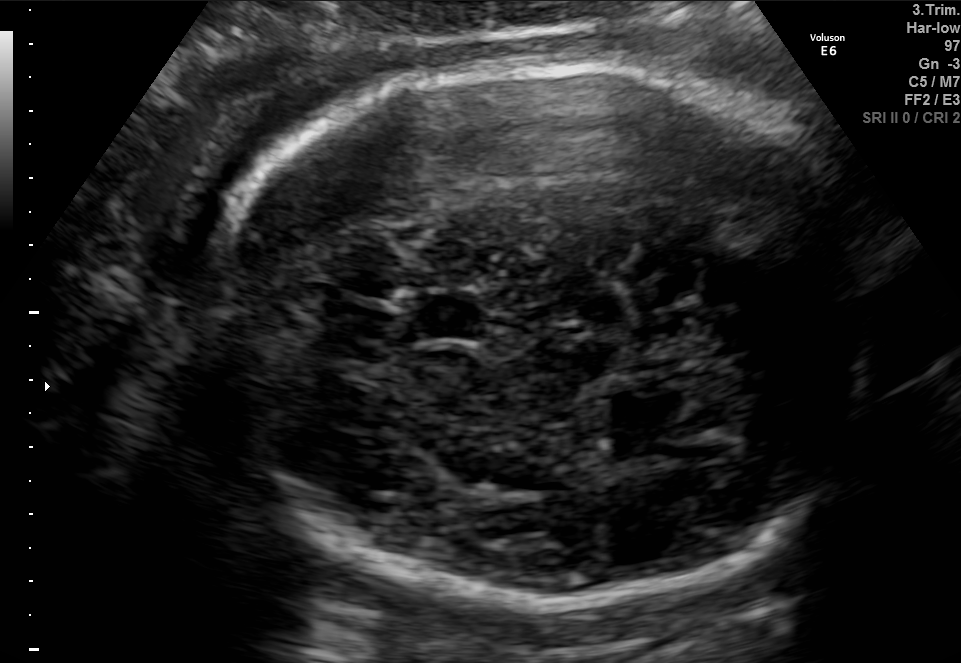
In this fetal brain, trans-thalamic plane, give the bounding box of the cavum septum pellucidum.

[412,293,489,343]